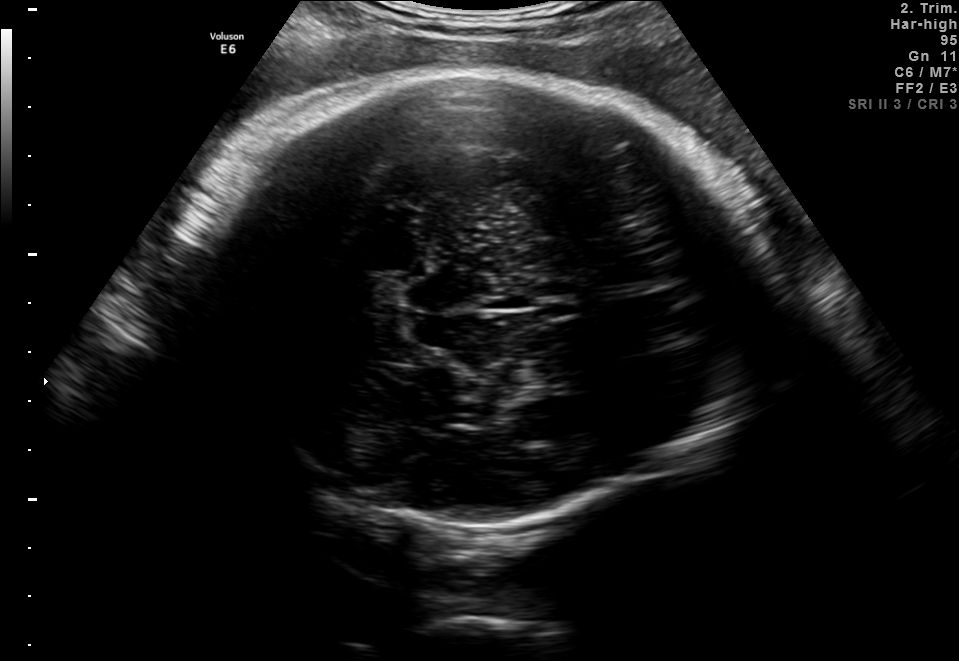
This is a 2D ultrasound frame. Does it show fetal abdomen, fetal brain, fetal femur, fetal thorax, maternal cervix, or other? If it's fetal brain and one of the three standard brain planes (trans-thalamic, trans-cerebellum, trans-ventricular), name which.

Fetal brain (trans-thalamic plane)